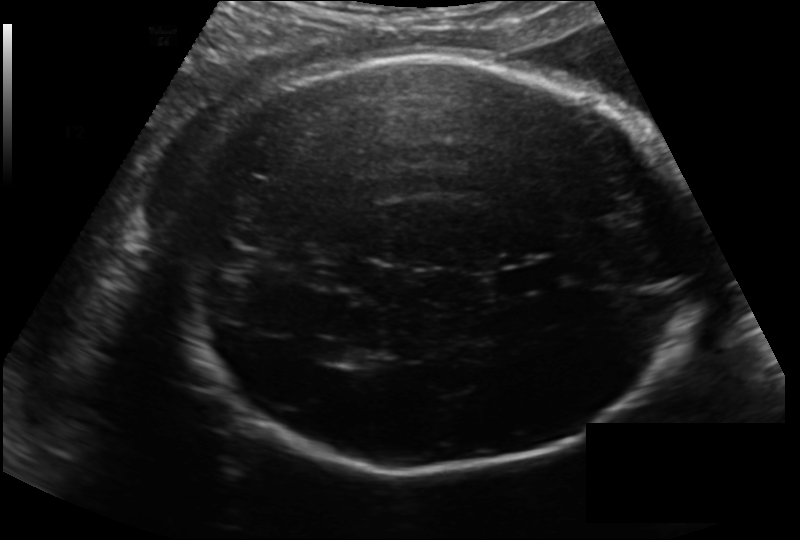
Fetal head ultrasound. Image width: 146.5 mm. Locate the fetal head and, if visible, the cavum septum pellucidum (CSP) and lateral ventricle (LV). Give bounding boxes as [x1,y1,x2,y2].

Head: [171,56,699,468]
CSP: [490,254,570,302]